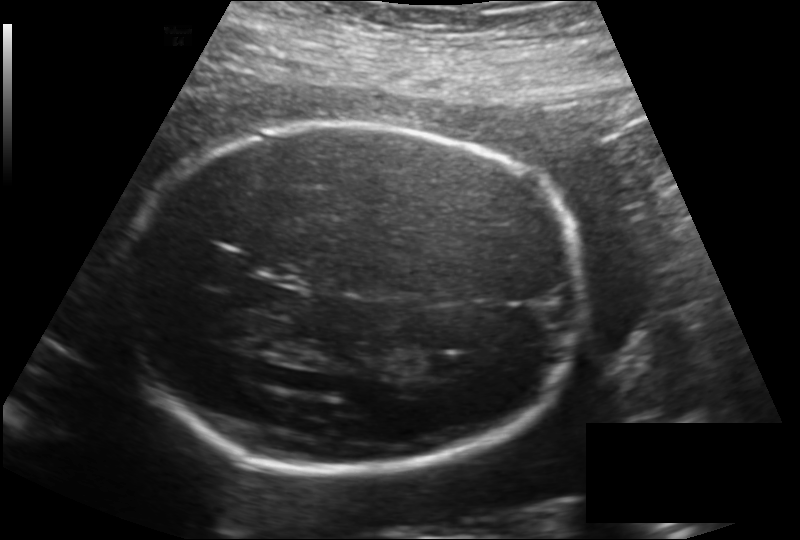
Estimate the fetal head circumference from this 2D ultrasound. Image width: 149.9 mm.

Head circumference: 245.4 mm.